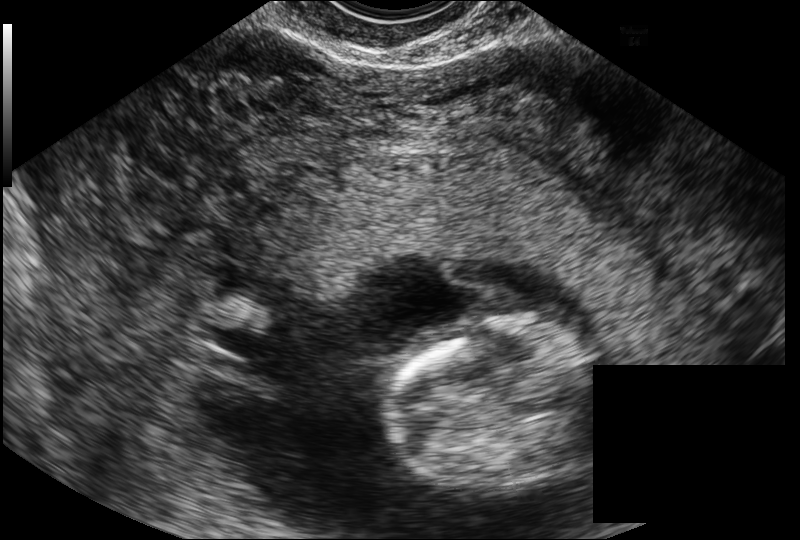
What is the fetal head circumference? Image width is 90.9 mm.

69.5 mm